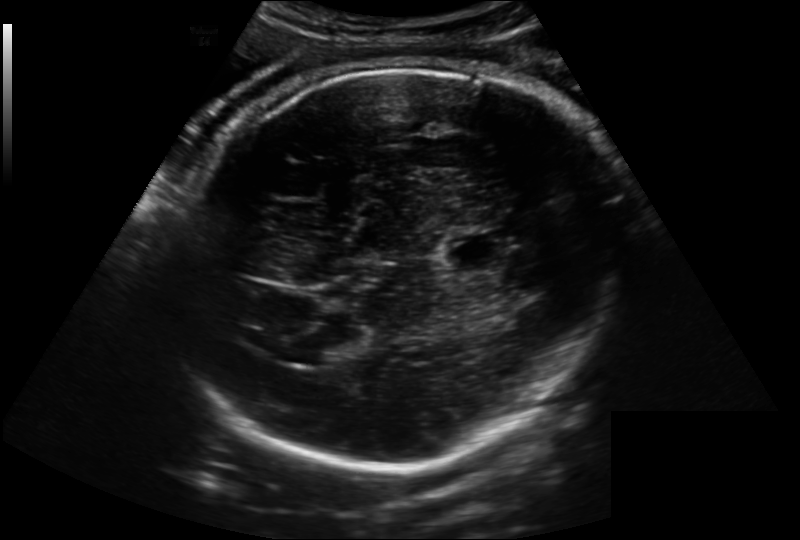
Fetal head ultrasound. Image width: 177.3 mm. Locate the fetal head.

Head: [171,63,626,467]